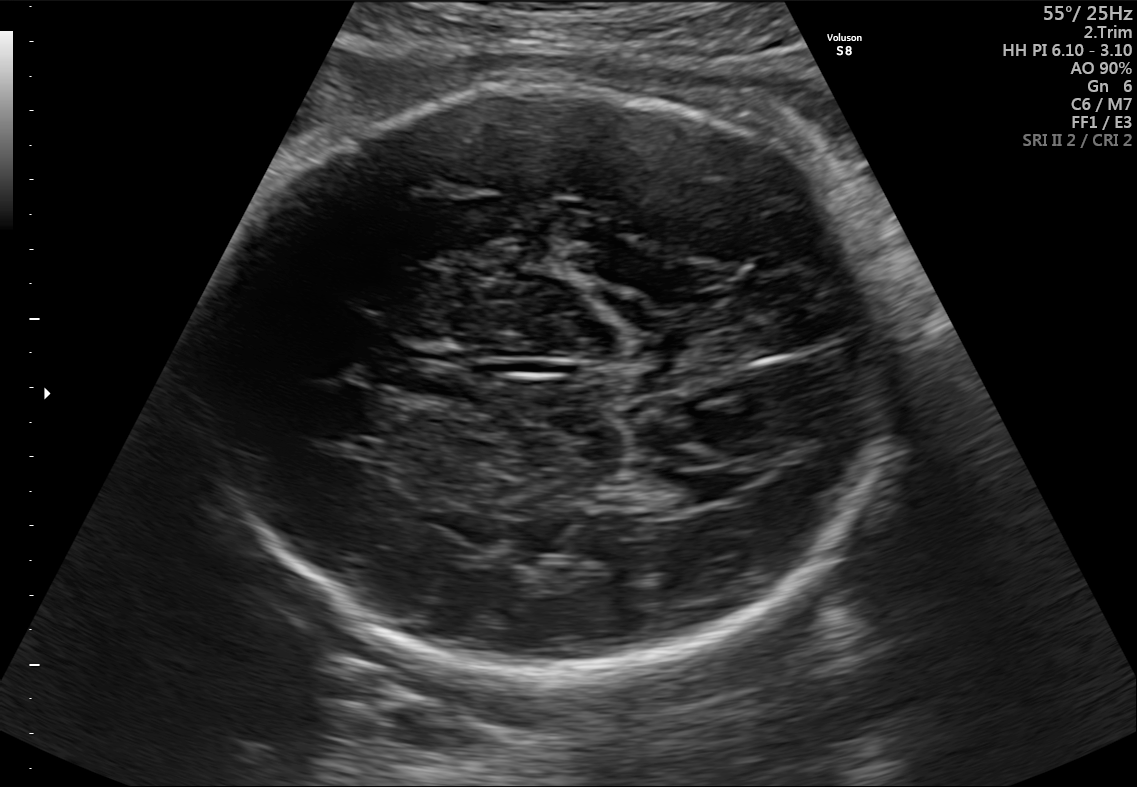
Fetal brain, trans-thalamic plane. Locate the lateral ventricle.

Lateral ventricle: [663,464,741,511]